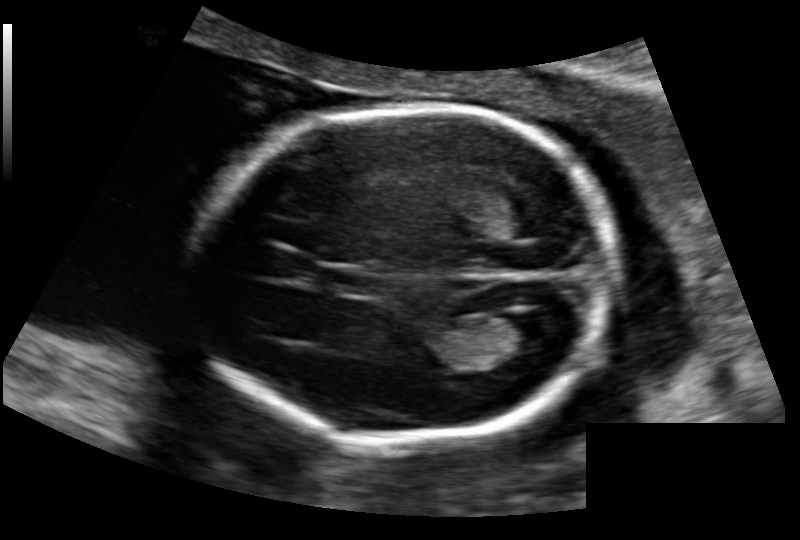
In this fetal head ultrasound, give the bounding box of the fetal head. Image width: 108.9 mm.

[189,108,615,440]